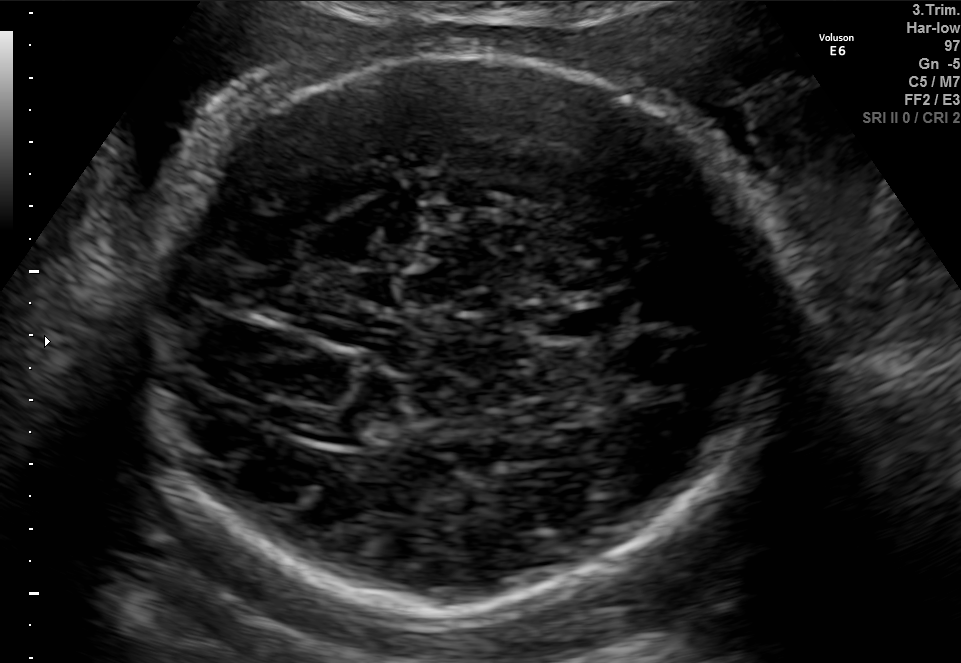
In this fetal brain, trans-thalamic plane, give the bounding box of the fetal head.

[144,56,791,619]